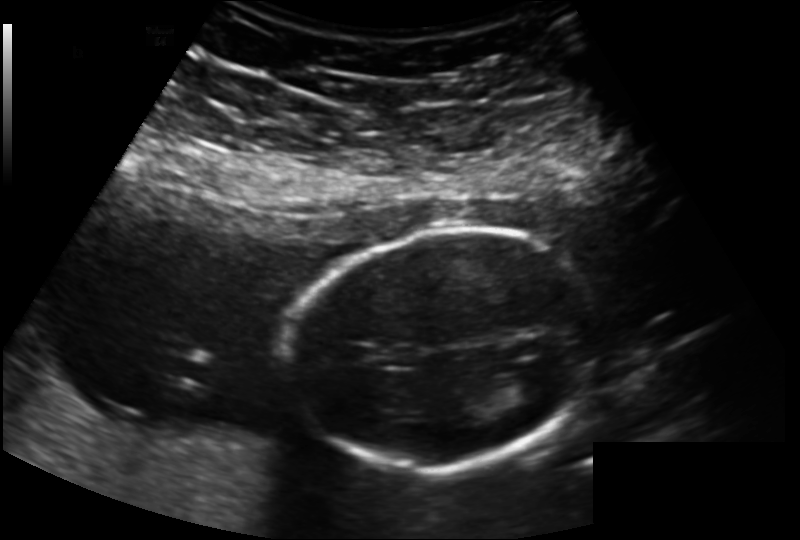
Fetal head ultrasound. Image width: 130.7 mm. Give [x1,y1,x2,y2] bounding boxes for each visible structure among: fetal head, CSP, LV.

Head: [294,229,597,470]
Lateral ventricle: [508,362,559,406]